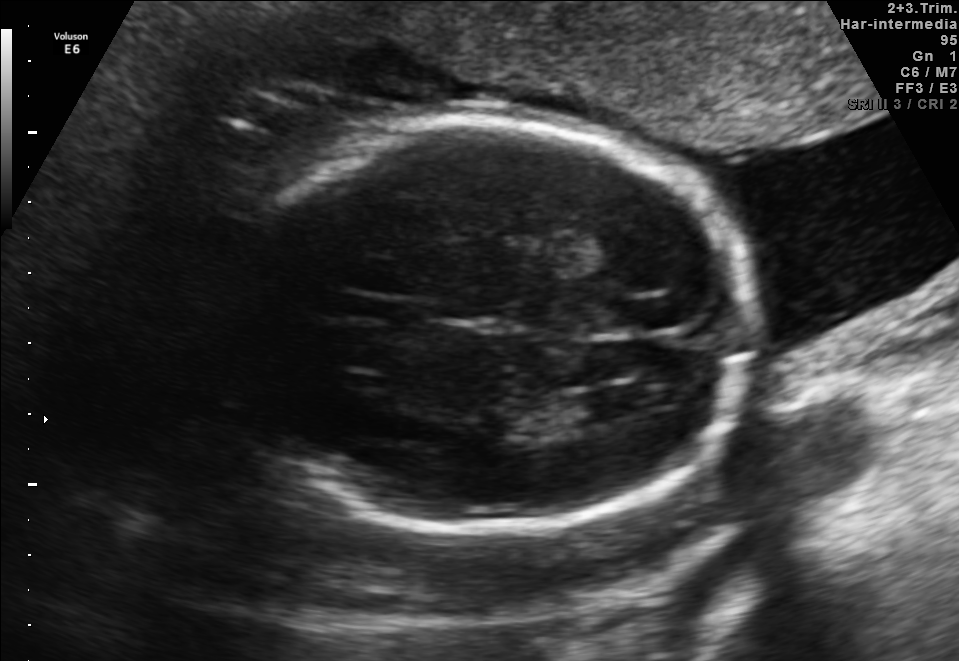
In this fetal brain, trans-ventricular plane, give bounding boxes for the head outline, cavum septum pellucidum (CSP), and lateral ventricle (LV), where visible.

Head: [235,111,762,536]
CSP: [352,297,409,324]
Lateral ventricle: [565,389,627,427]